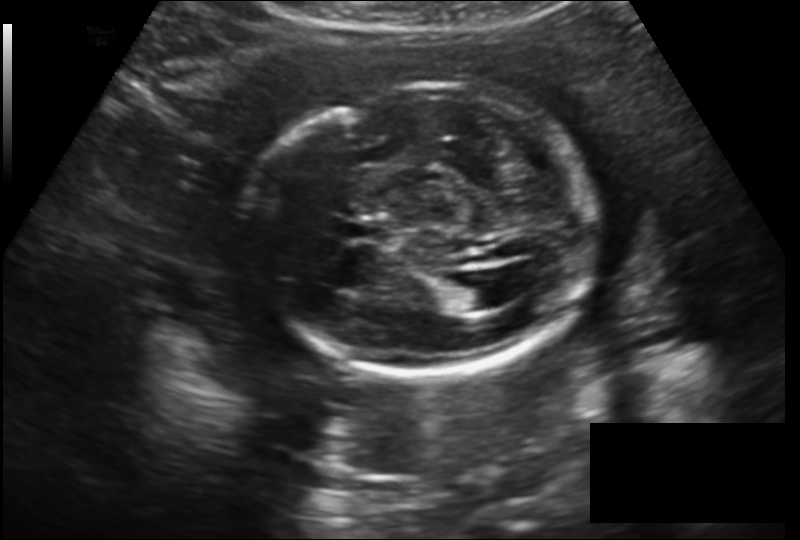
Fetal head ultrasound. Image width: 145.7 mm. Locate the cavum septum pellucidum.

CSP: [344,220,387,242]